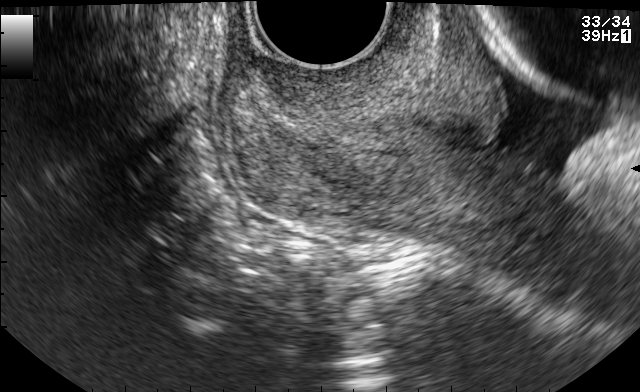
Classify this ultrasound image as one of these — fetal abdomen, fetal brain, fetal femur, fetal thorax, maternal cervix, or other. If it's fetal brain and one of the three standard brain planes (trans-thalamic, trans-cerebellum, trans-ventricular), name which.

Maternal cervix